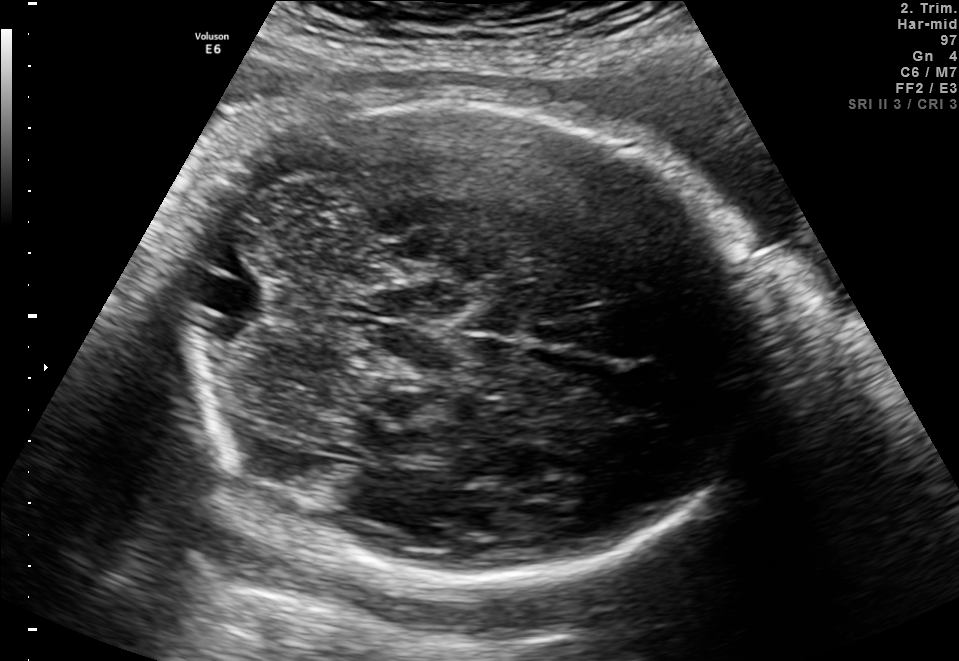
Fetal brain, trans-cerebellum plane. Give [x1,y1,x2,y2] bounding boxes for each visible structure among: fetal head, CSP, LV.

Head: [167,98,762,575]